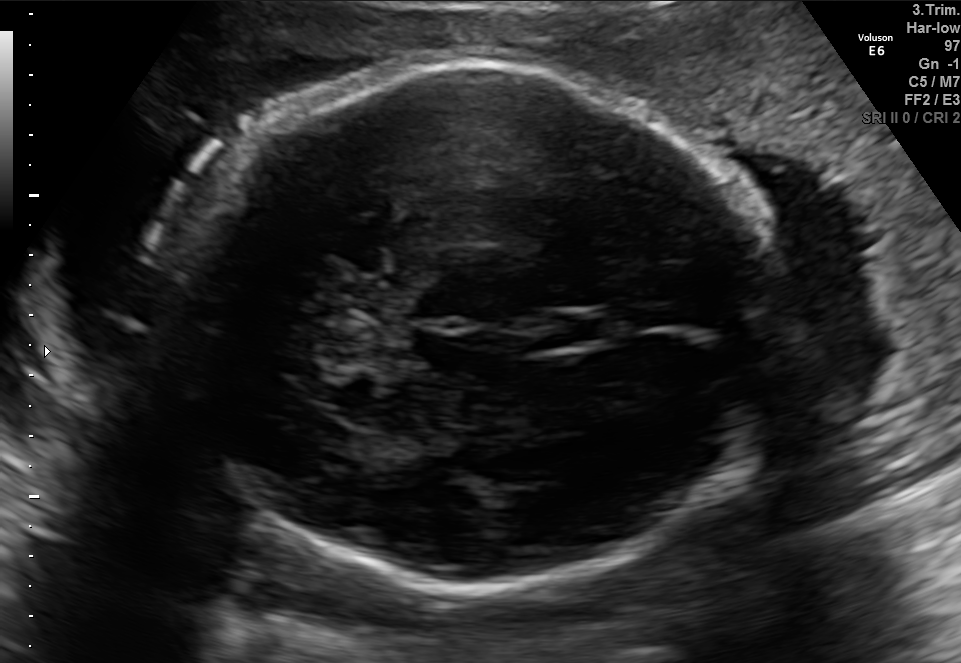
In this fetal brain, trans-thalamic plane, give bounding boxes for the head outline, cavum septum pellucidum (CSP), and lateral ventricle (LV), where visible.

Head: [162,66,777,587]
CSP: [556,304,623,350]